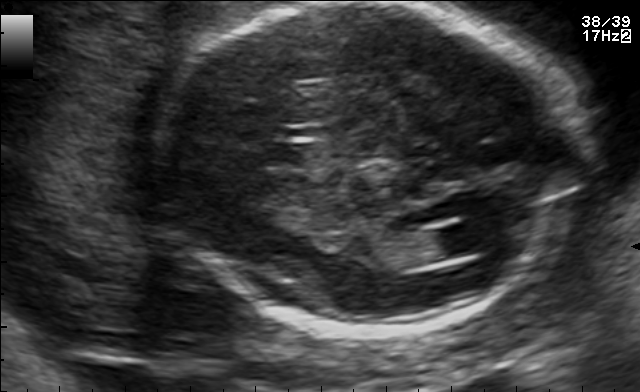
Fetal brain, trans-ventricular plane. Give [x1,y1,x2,y2] bounding boxes for each visible structure among: fetal head, CSP, LV.

Head: [152,2,583,336]
Lateral ventricle: [423,217,494,262]